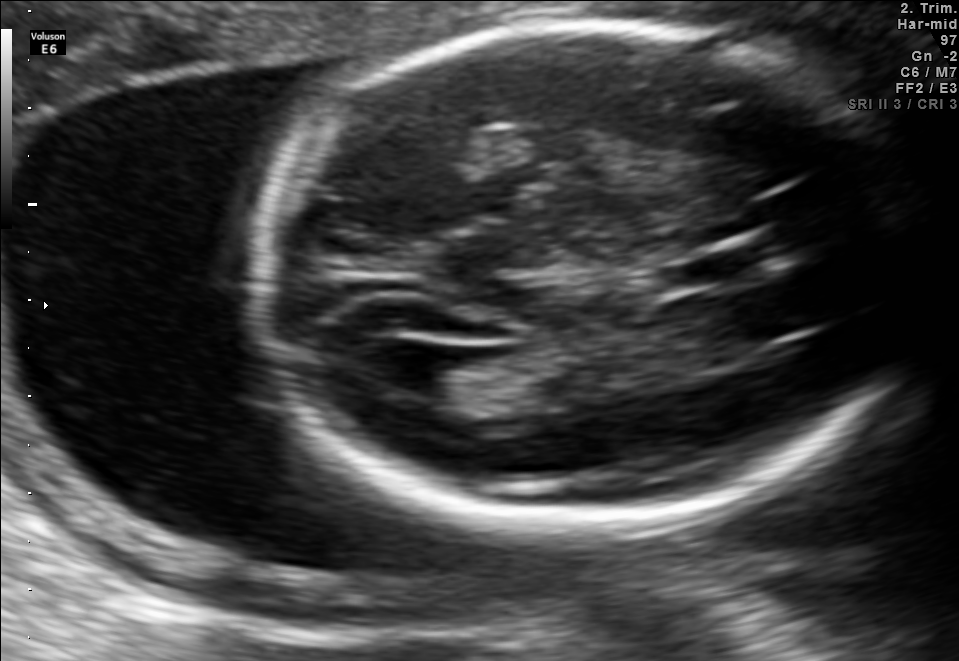
Fetal brain, trans-ventricular plane. Locate the fetal head and, if visible, the cavum septum pellucidum (CSP) and lateral ventricle (LV). Give bounding boxes as [x1,y1,x2,y2].

Head: [243,15,934,544]
CSP: [661,244,752,298]
Lateral ventricle: [366,337,455,400]